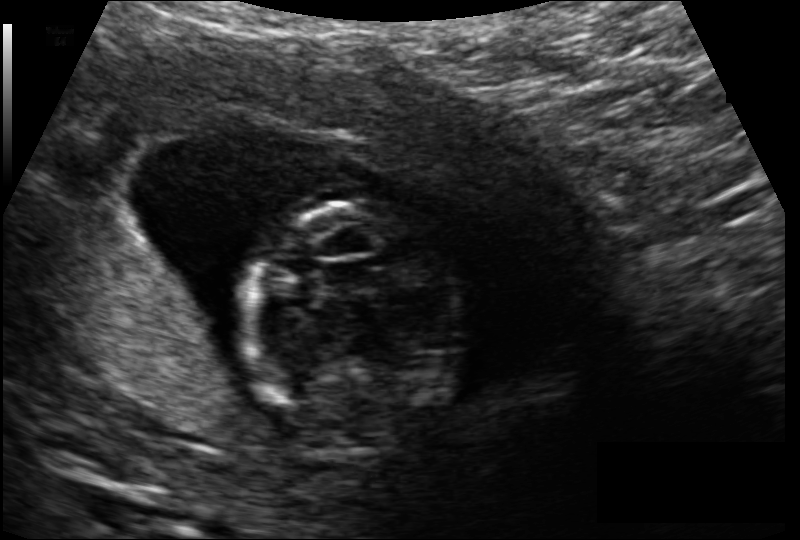
Measure the fetal head circumference shown in this ultrasound image. Image width: 94.0 mm.

Head circumference: 95.7 mm.